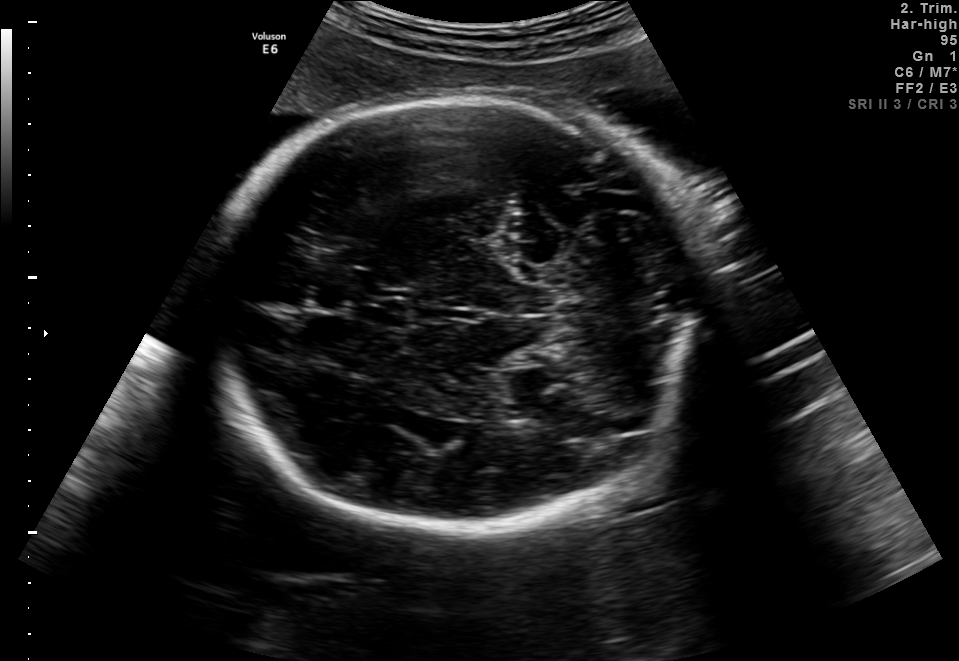
In this fetal brain, trans-thalamic plane, give bounding boxes for the head outline, cavum septum pellucidum (CSP), and lateral ventricle (LV), where visible.

Head: [204,97,693,536]
CSP: [366,301,408,327]